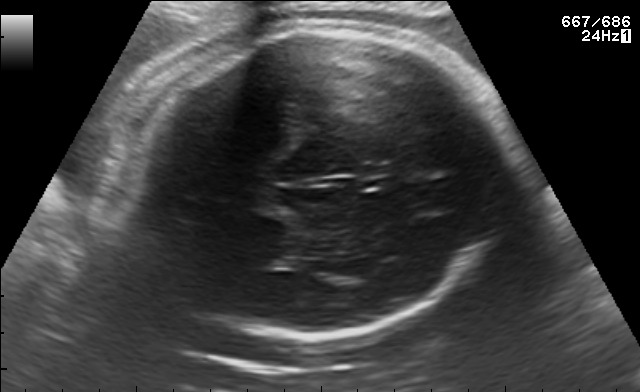
Classify this ultrasound image as one of these — fetal abdomen, fetal brain, fetal femur, fetal thorax, maternal cervix, or other. If it's fetal brain and one of the three standard brain planes (trans-thalamic, trans-cerebellum, trans-ventricular), name which.

Fetal brain (trans-thalamic plane)